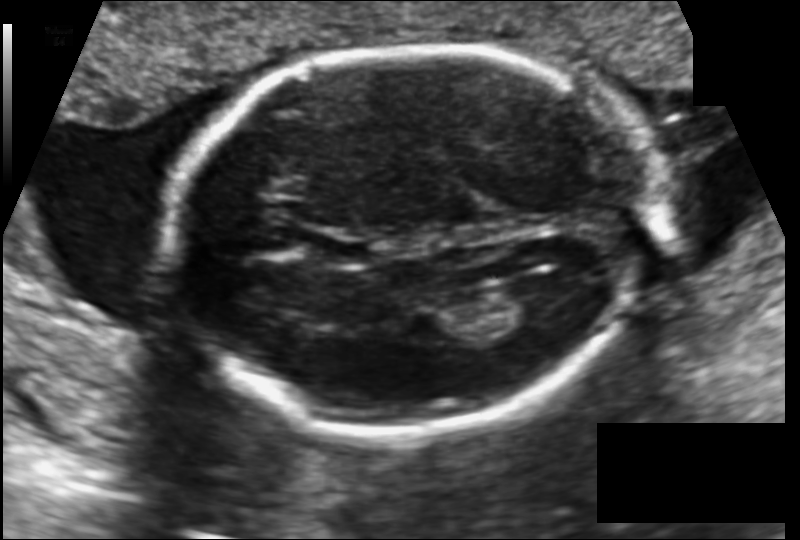
Fetal head ultrasound. Image width: 106.0 mm. Give [x1,y1,x2,y2] bounding boxes for each visible structure among: fetal head, CSP, LV.

Head: [170,47,650,435]
CSP: [311,231,374,269]
Lateral ventricle: [490,272,572,332]